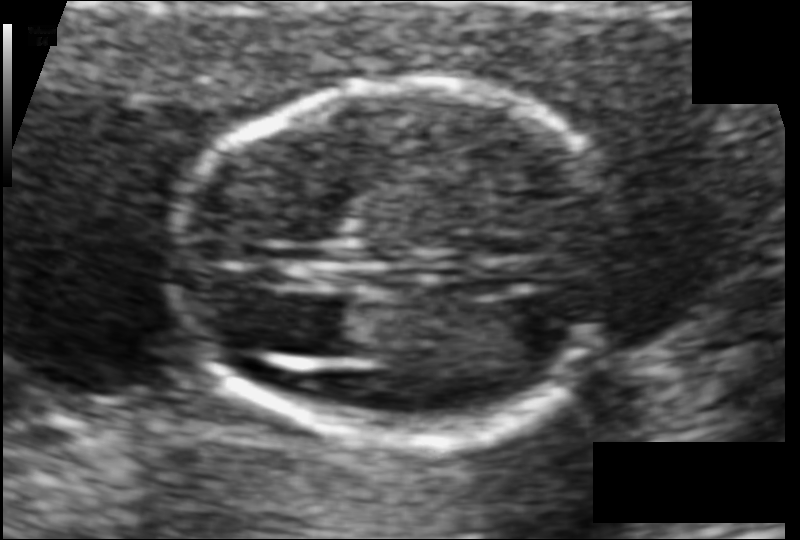
In this fetal head ultrasound, give the bounding box of the fetal head. Image width: 61.4 mm.

[175,86,620,436]